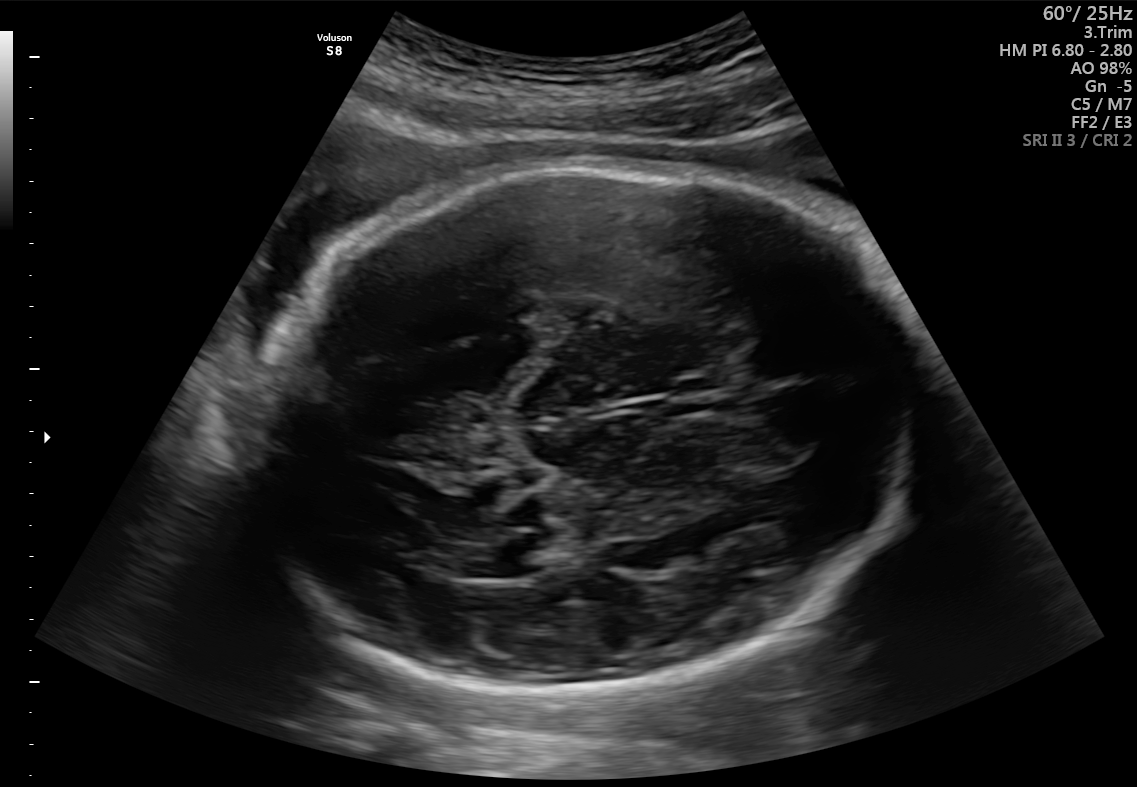
Fetal brain, trans-ventricular plane. Locate the fetal head.

Head: [241,155,922,701]